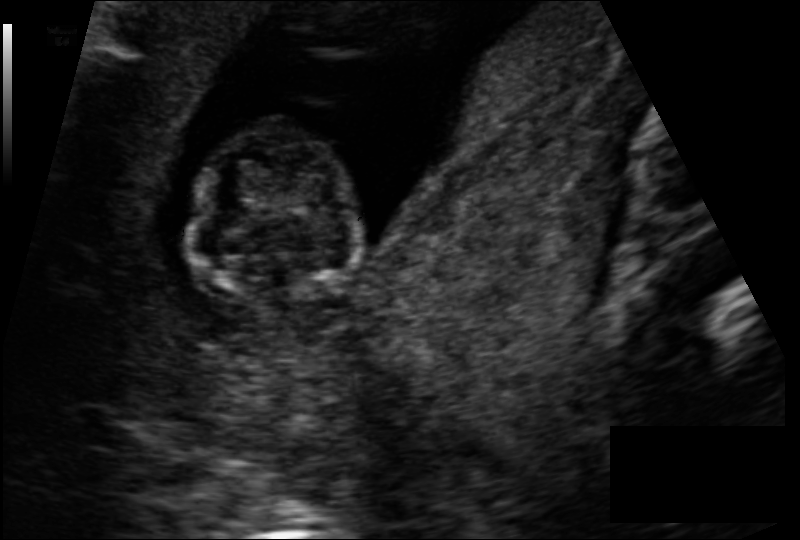
In this fetal head ultrasound, give bounding boxes for the head outline, cavum septum pellucidum (CSP), and lateral ventricle (LV), where visible. Image width: 90.4 mm.

Head: [194,123,360,305]